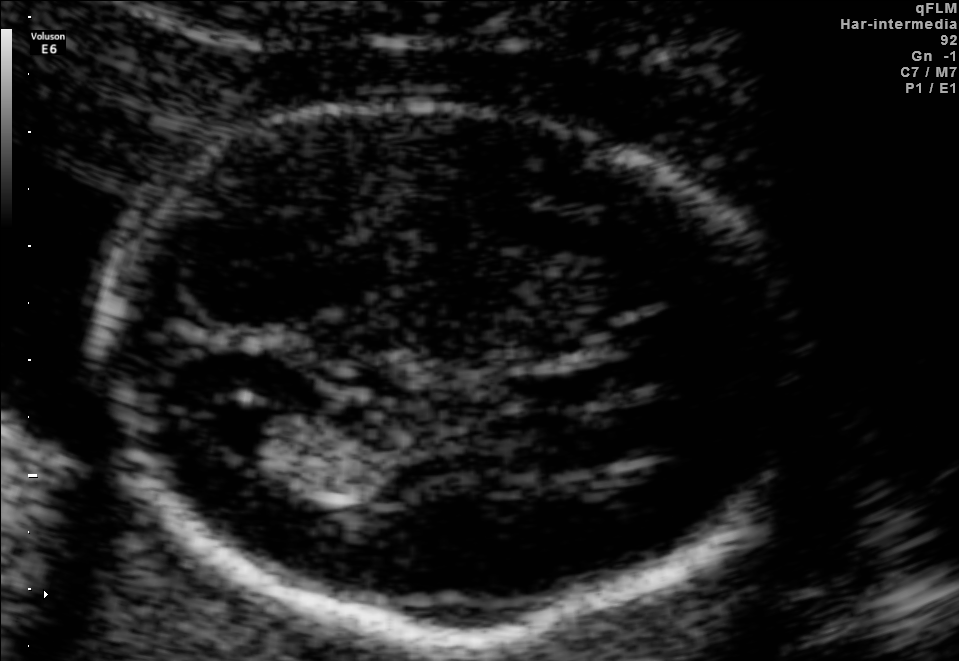
Fetal brain, trans-ventricular plane. Give [x1,y1,x2,y2] bounding boxes for each visible structure among: fetal head, CSP, LV.

Head: [83,92,806,649]